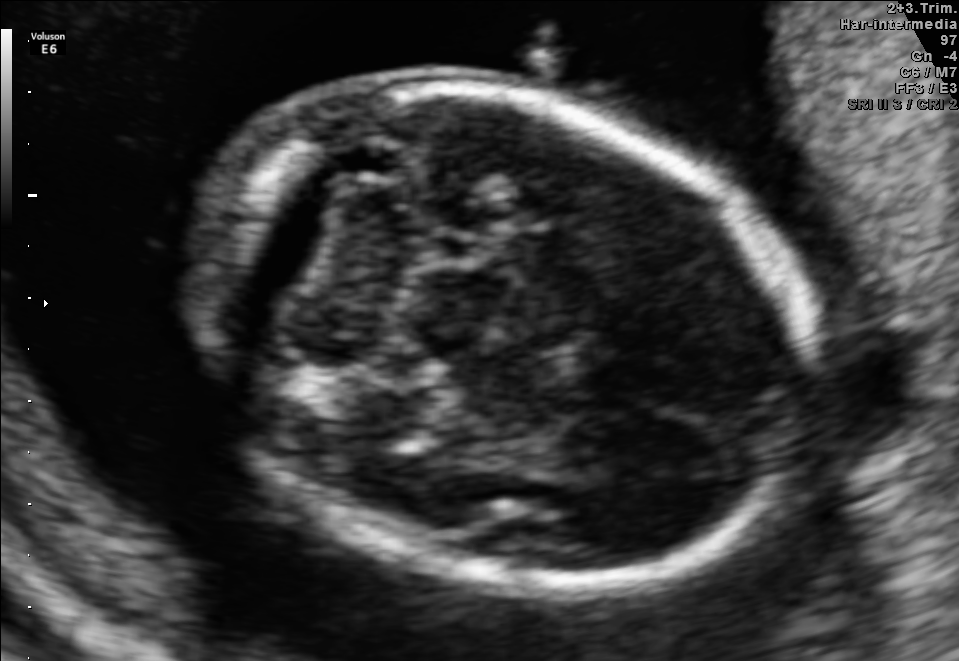
Fetal brain, trans-cerebellum plane. Locate the fetal head.

Head: [195,82,804,597]